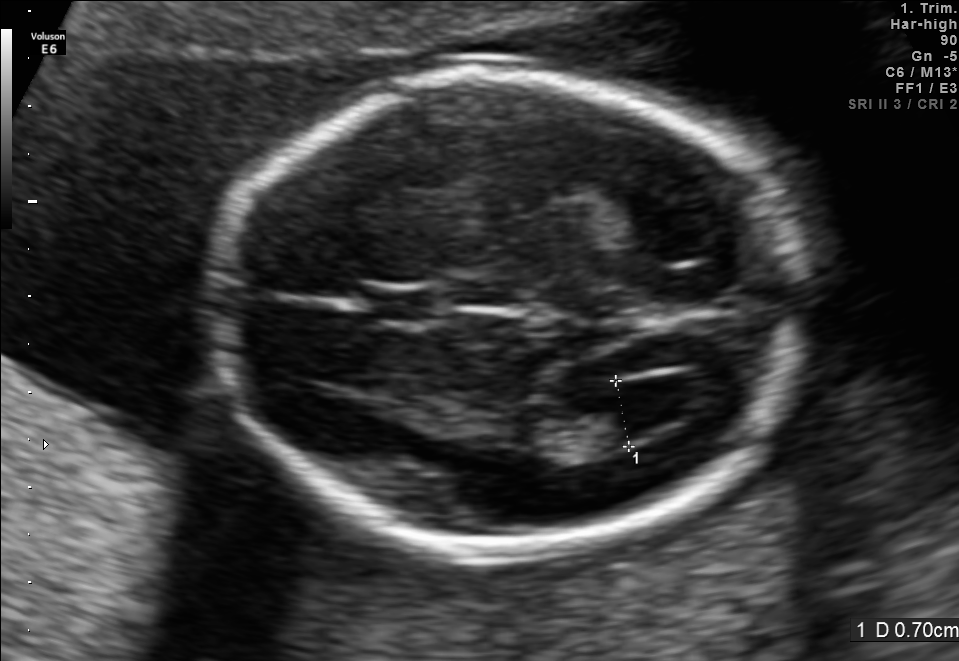
Fetal brain, trans-ventricular plane. Where is the lateral ventricle?

Lateral ventricle bounding box: [597,371,701,440]